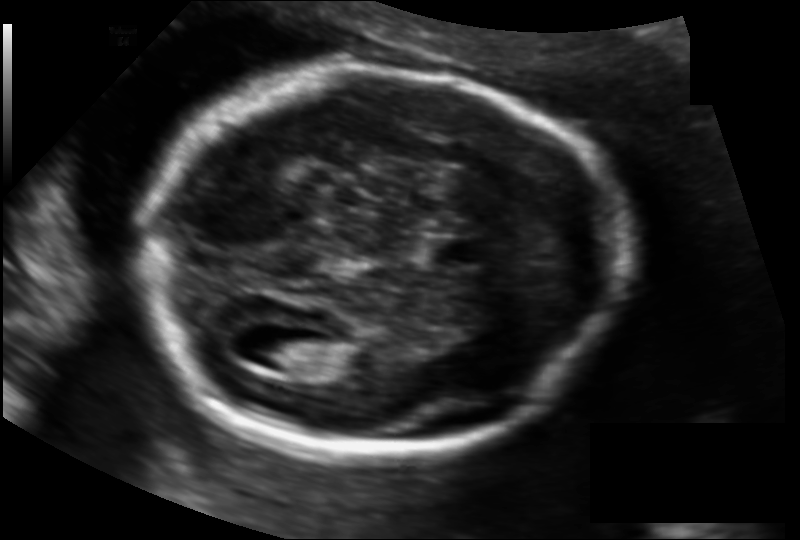
Estimate the fetal head circumference from this 2D ultrasound. Image width: 102.3 mm.

Head circumference: 175.9 mm.